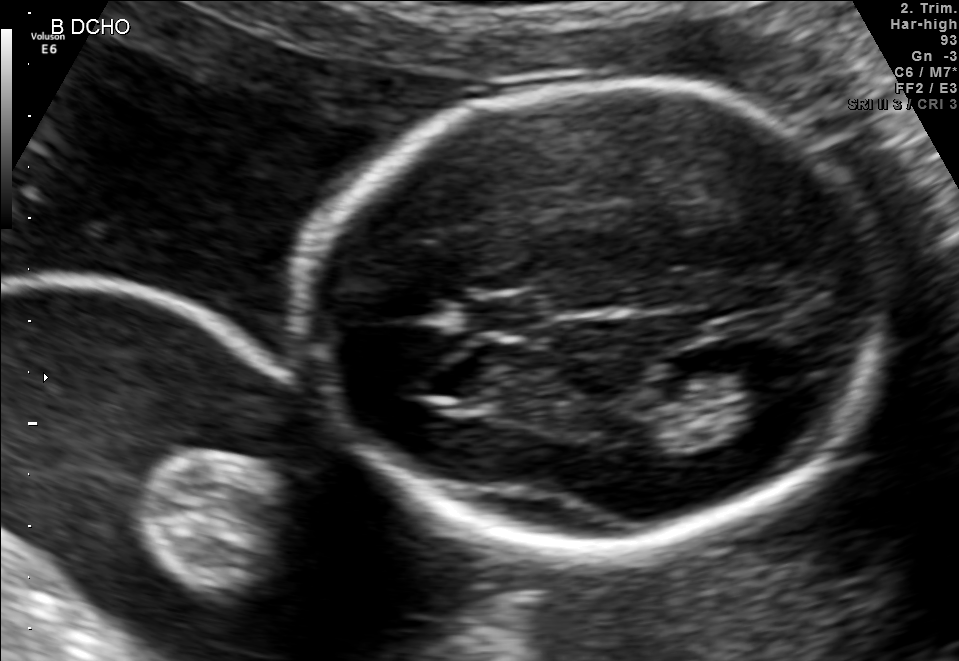
Fetal brain, trans-thalamic plane. Where is the lateral ventricle?

Lateral ventricle bounding box: [709,331,813,421]